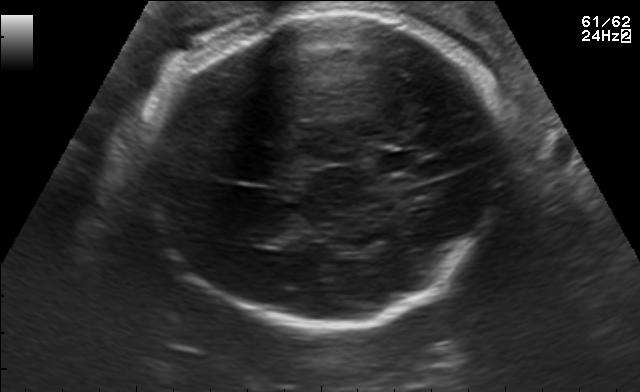
This is a 2D ultrasound frame. Does it show fetal abdomen, fetal brain, fetal femur, fetal thorax, maternal cervix, or other? If it's fetal brain and one of the three standard brain planes (trans-thalamic, trans-cerebellum, trans-ventricular), name which.

Fetal brain (trans-thalamic plane)